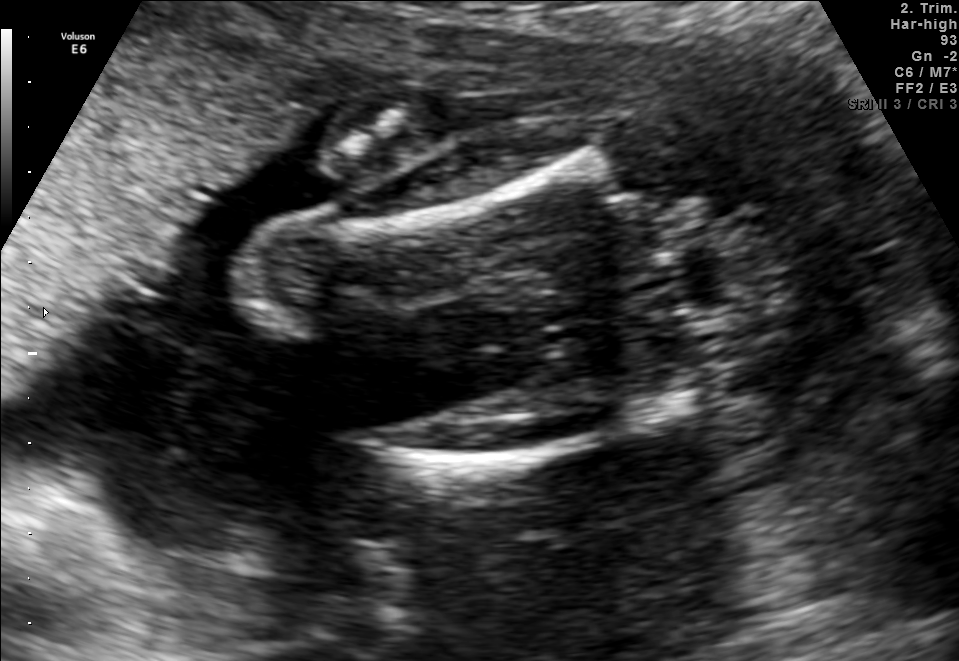
Classify this ultrasound image as one of these — fetal abdomen, fetal brain, fetal femur, fetal thorax, maternal cervix, or other. If it's fetal brain and one of the three standard brain planes (trans-thalamic, trans-cerebellum, trans-ventricular), name which.

Fetal femur